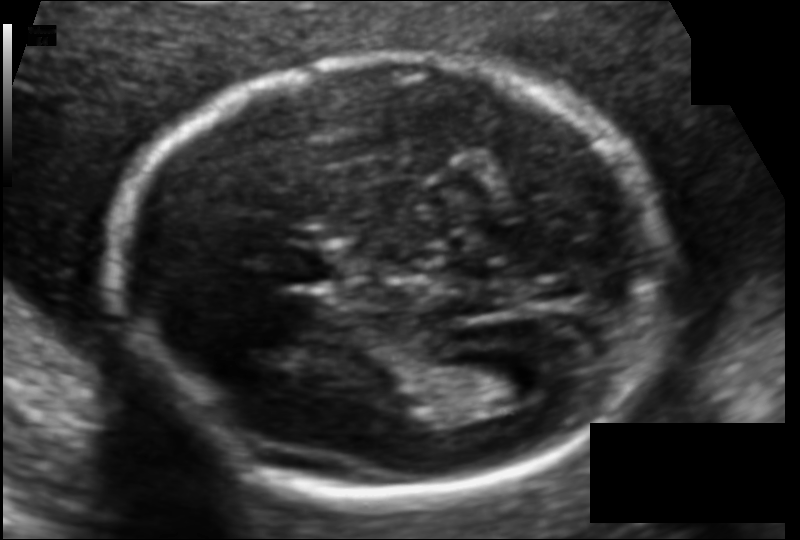
In this fetal head ultrasound, give bounding boxes for the head outline, cavum septum pellucidum (CSP), and lateral ventricle (LV), where visible. Image width: 83.5 mm.

Head: [113,56,668,498]
CSP: [270,245,334,287]
Lateral ventricle: [460,346,554,413]